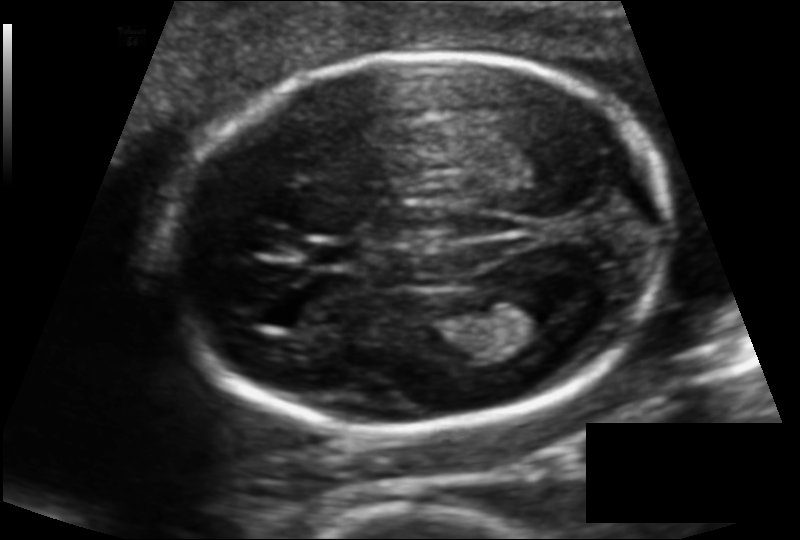
Estimate the fetal head circumference from this 2D ultrasound.

Head circumference: 170.8 mm (image width 95.8 mm).